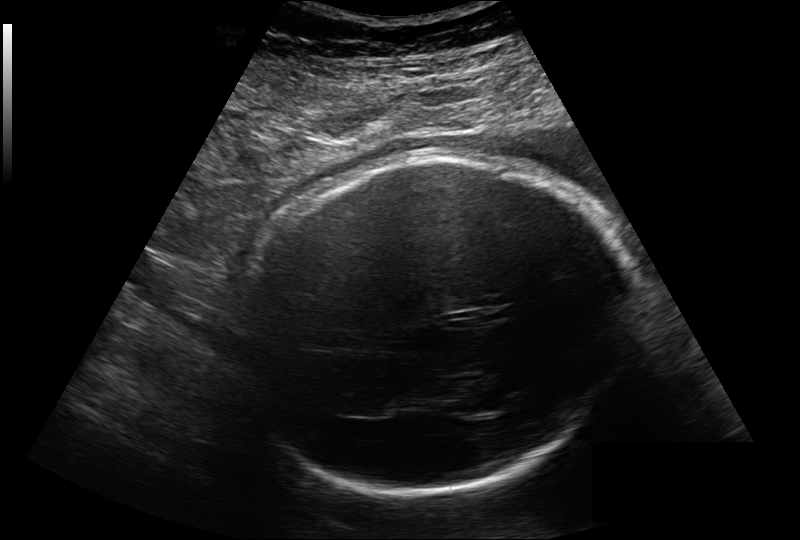
From this fetal ultrasound, estimate the head circumference (image width 211.0 mm).

Head circumference: 315.7 mm.